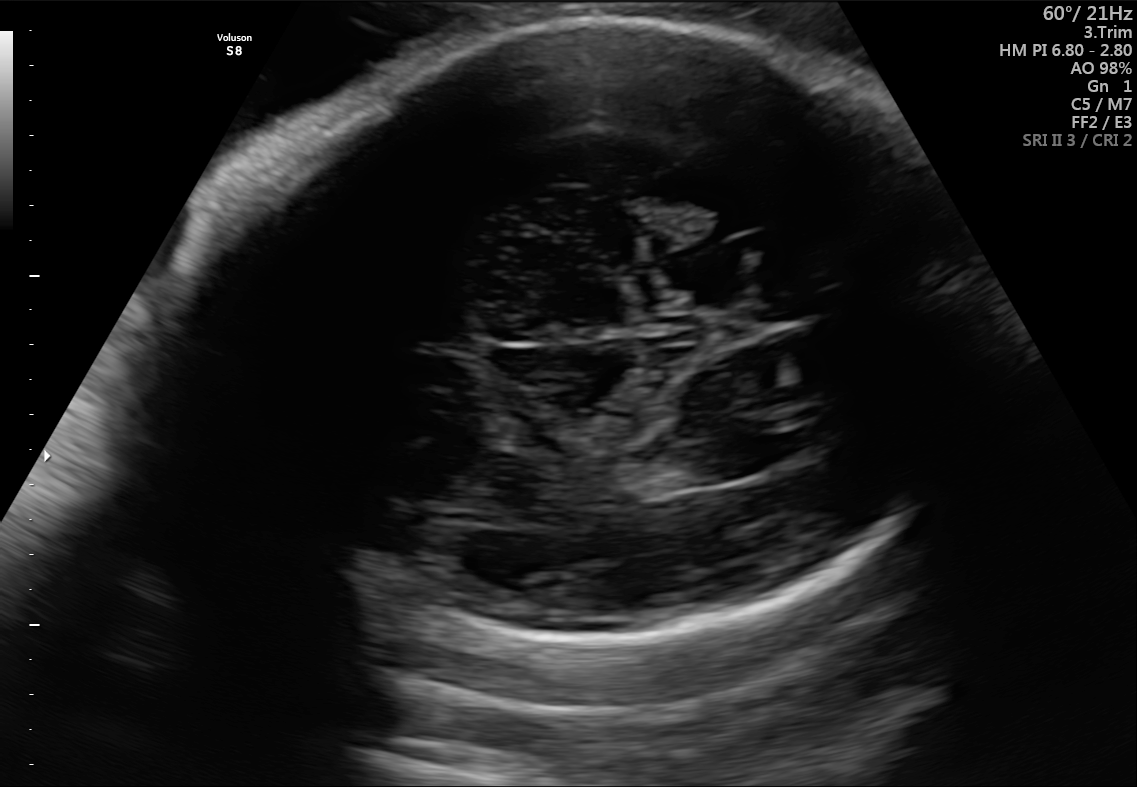
Fetal brain, trans-thalamic plane. Where is the fetal head?

Head bounding box: [204,14,971,635]